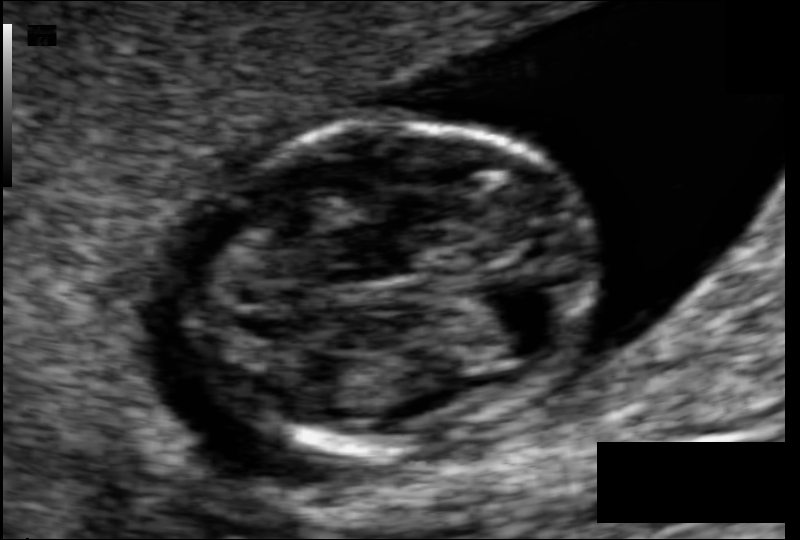
Fetal head ultrasound. Image width: 49.9 mm. Where is the fetal head?

Head bounding box: [184,122,594,451]